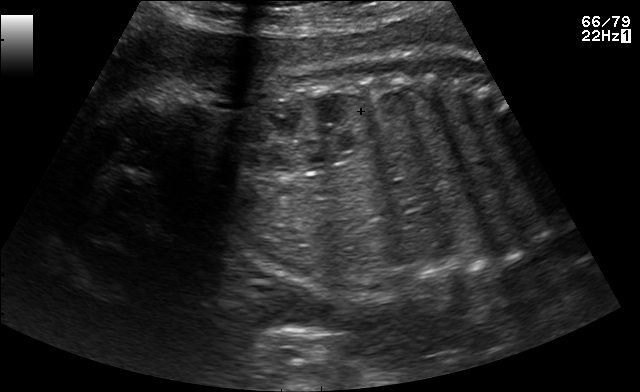
Classify this ultrasound image as one of these — fetal abdomen, fetal brain, fetal femur, fetal thorax, maternal cervix, or other. If it's fetal brain and one of the three standard brain planes (trans-thalamic, trans-cerebellum, trans-ventricular), name which.

Other